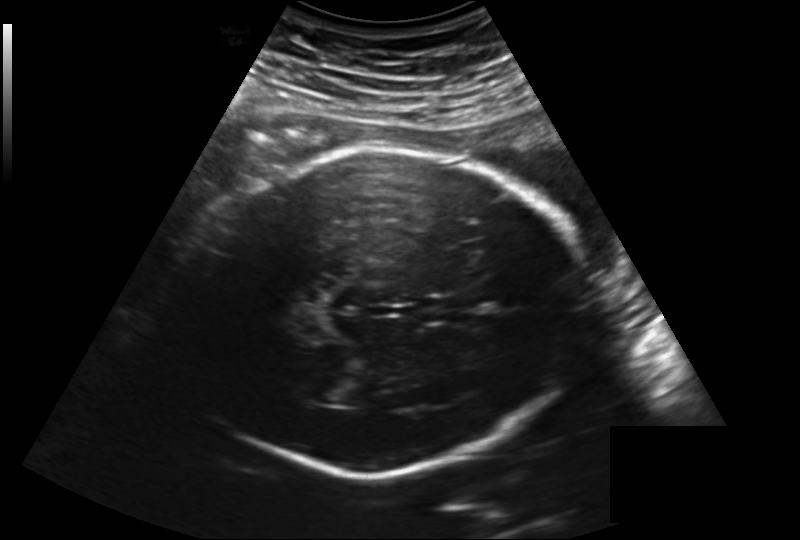
In this fetal head ultrasound, give the bounding box of the fetal head. Image width: 175.2 mm.

[174,147,587,476]